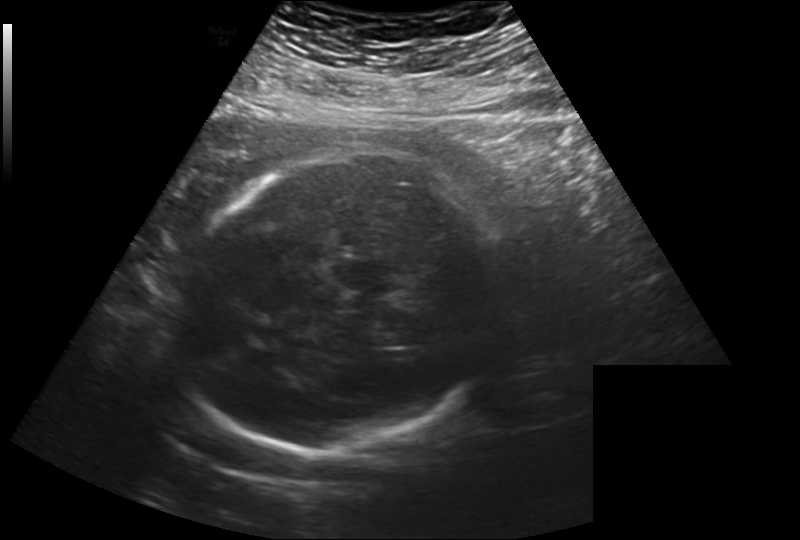
Estimate the fetal head circumference from this 2D ultrasound.

Head circumference: 271.0 mm (image width 208.0 mm).